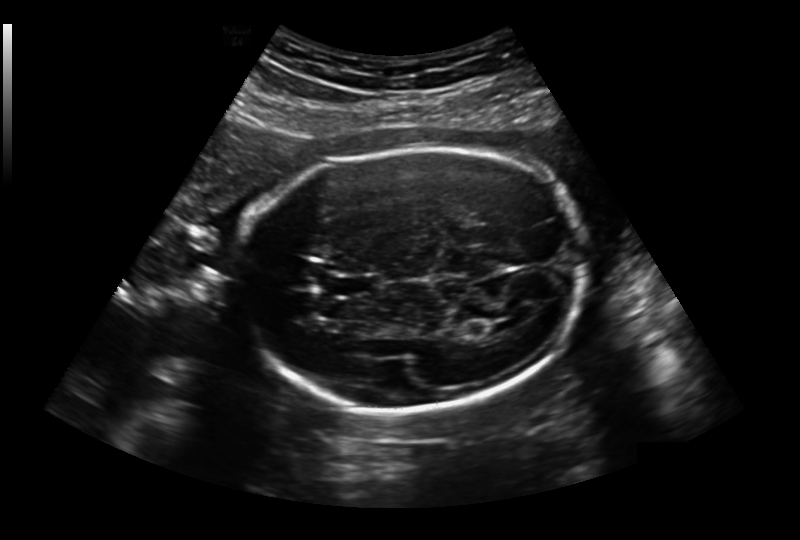
In this fetal head ultrasound, give bounding boxes for the head outline, cavum septum pellucidum (CSP), and lateral ventricle (LV), where visible. Image width: 188.7 mm.

Head: [239,150,586,410]
CSP: [333,273,376,296]
Lateral ventricle: [490,315,520,335]